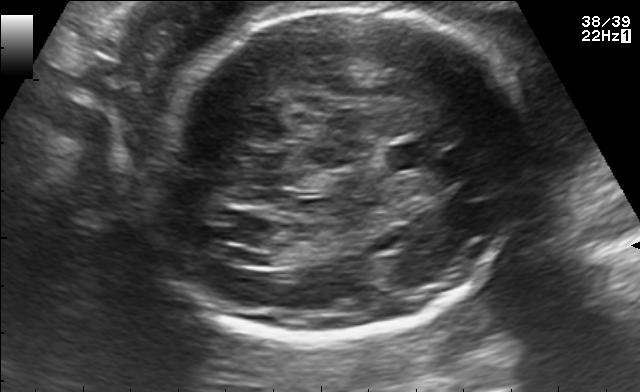
Fetal brain, trans-ventricular plane. Locate the fetal head.

Head: [140,4,532,343]